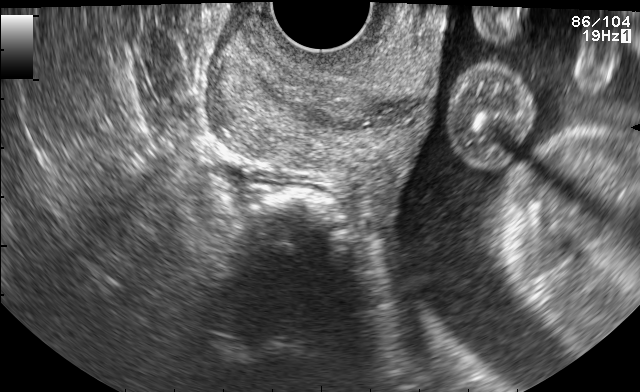
Which standard ultrasound plane is shown: fetal abdomen, fetal brain, fetal femur, fetal thorax, maternal cervix, or other? If it's fetal brain and one of the three standard brain planes (trans-thalamic, trans-cerebellum, trans-ventricular), name which.

Maternal cervix